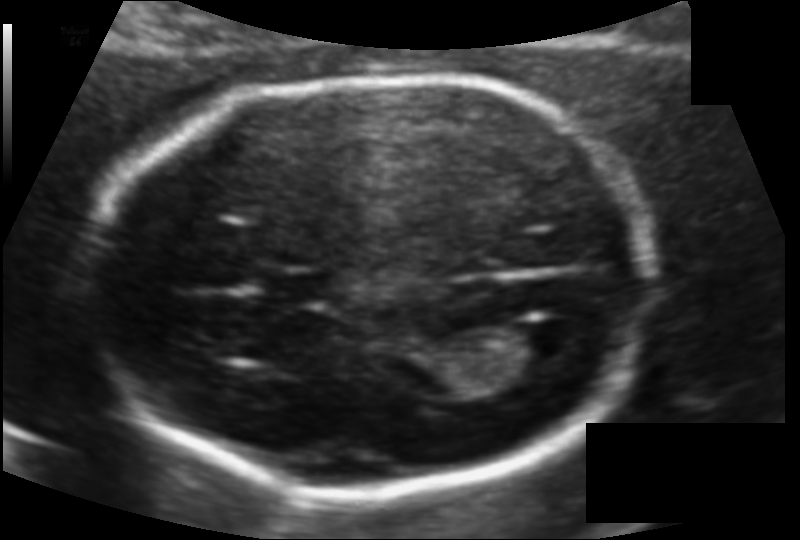
In this fetal head ultrasound, give the bounding box of the lateral ventricle. Image width: 85.2 mm.

[514,313,584,370]